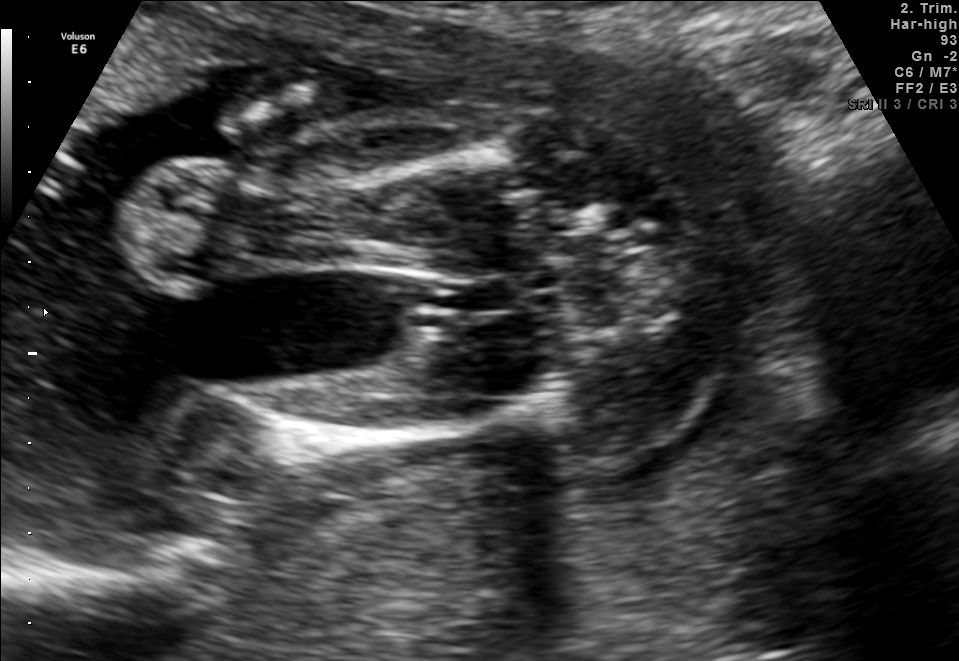
Identify the standard plane in this ultrasound image: fetal abdomen, fetal brain, fetal femur, fetal thorax, maternal cervix, or other. If it's fetal brain and one of the three standard brain planes (trans-thalamic, trans-cerebellum, trans-ventricular), name which.

Fetal femur